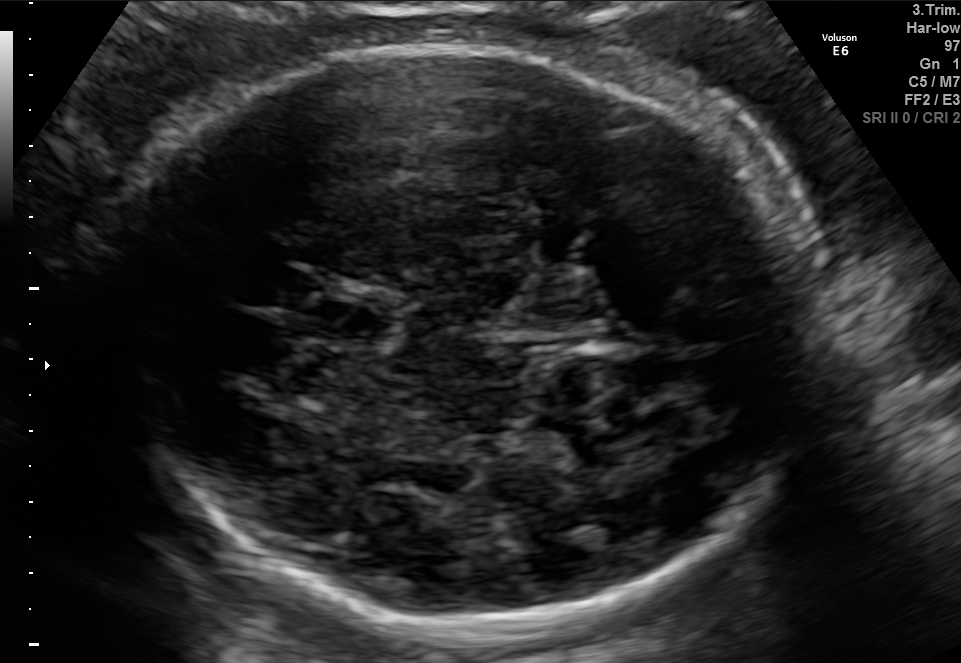
Fetal brain, trans-thalamic plane. Locate the fetal head.

Head: [124,43,803,634]